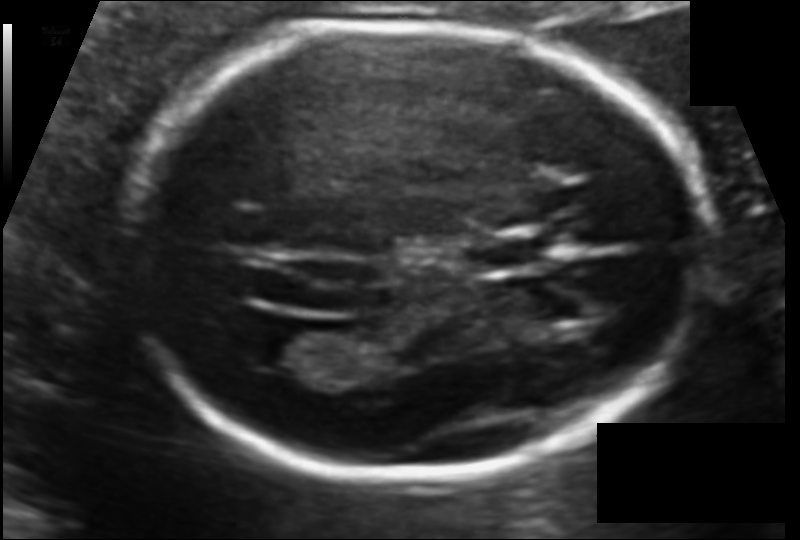
In this fetal head ultrasound, give the bounding box of the fetal head. Image width: 85.6 mm.

[124,25,706,476]